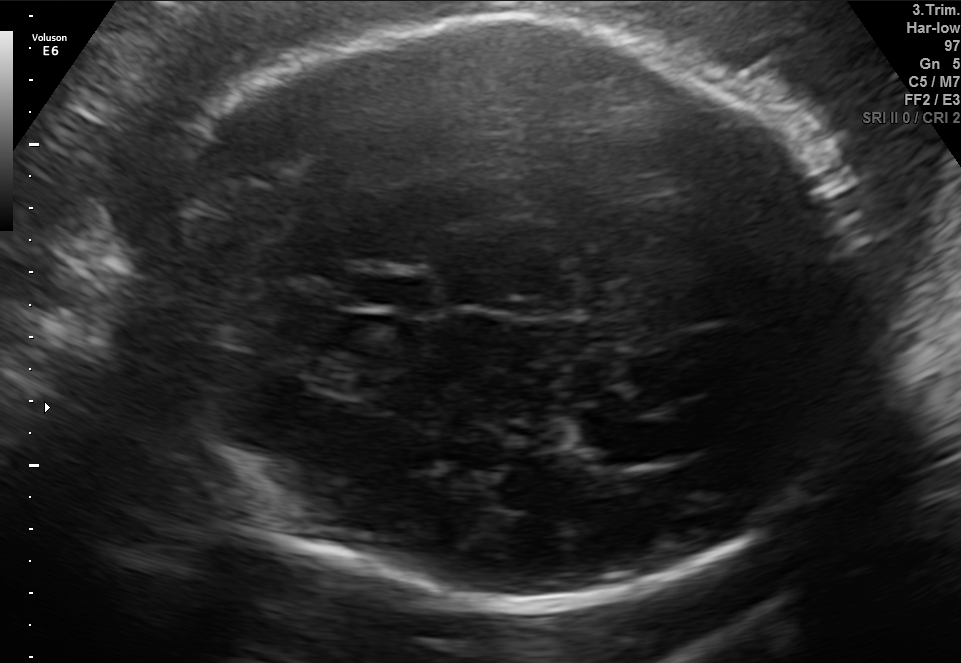
Fetal brain, trans-thalamic plane. Locate the fetal head.

Head: [152,19,875,608]